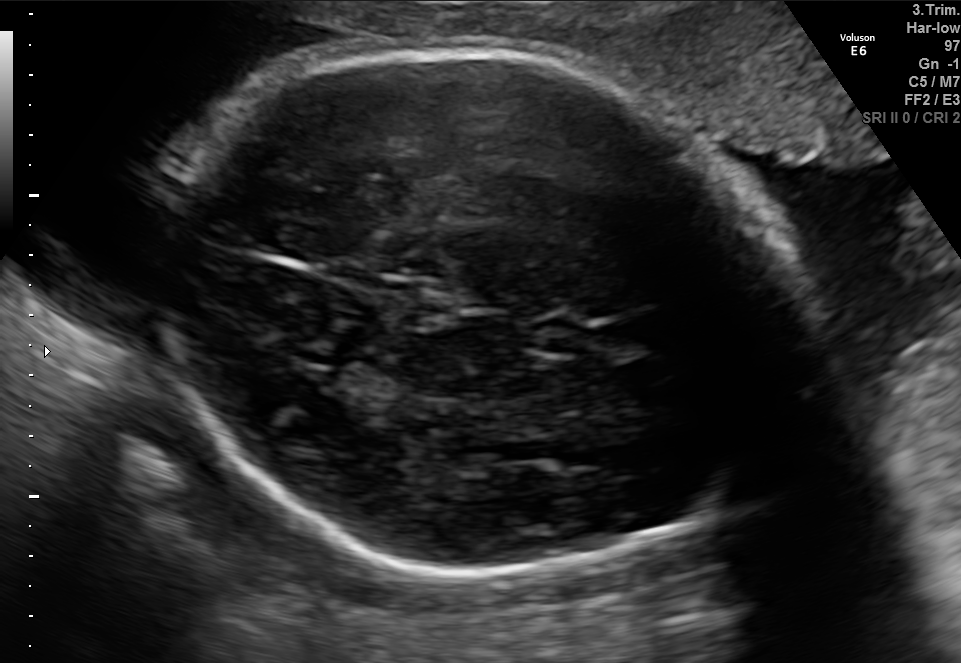
Fetal brain, trans-thalamic plane. Locate the fetal head.

Head: [153,49,804,578]